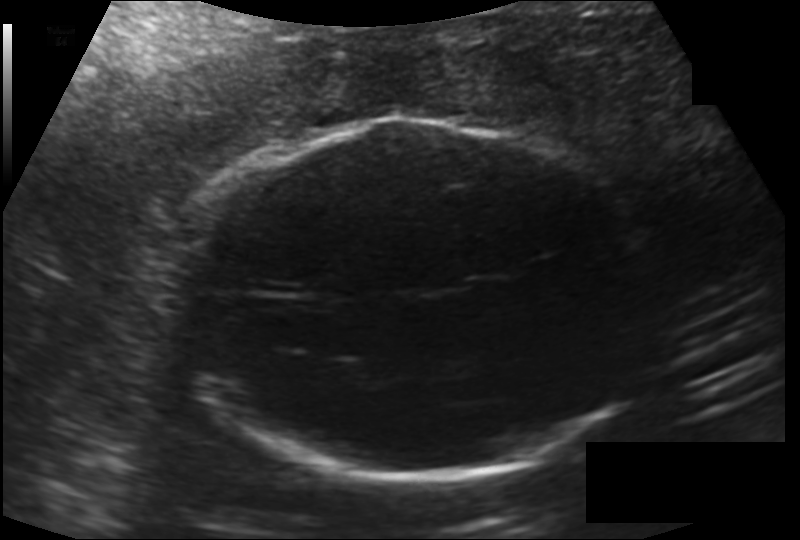
Estimate the fetal head circumference from this 2D ultrasound.

Head circumference: 238.5 mm (image width 140.8 mm).